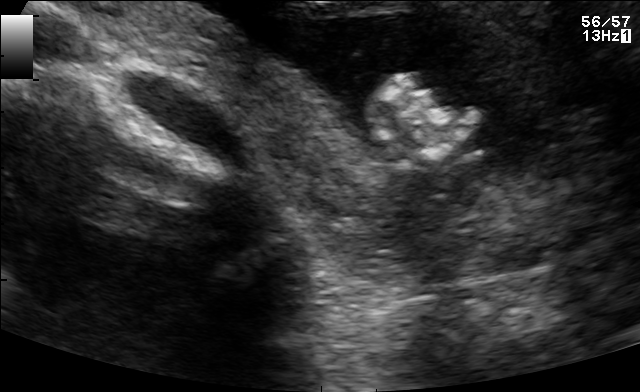
This is a 2D ultrasound frame. Does it show fetal abdomen, fetal brain, fetal femur, fetal thorax, maternal cervix, or other? If it's fetal brain and one of the three standard brain planes (trans-thalamic, trans-cerebellum, trans-ventricular), name which.

Other